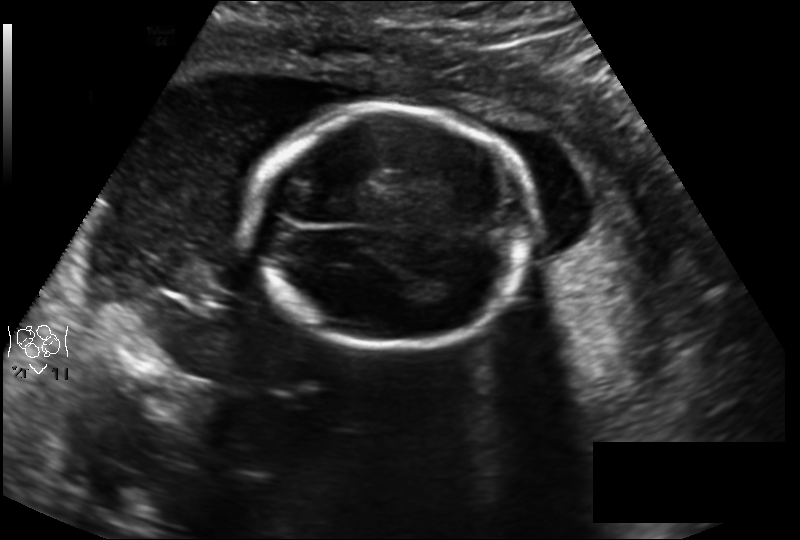
Measure the fetal head circumference shown in this ultrasound image. Image width: 155.0 mm.

Head circumference: 165.8 mm.